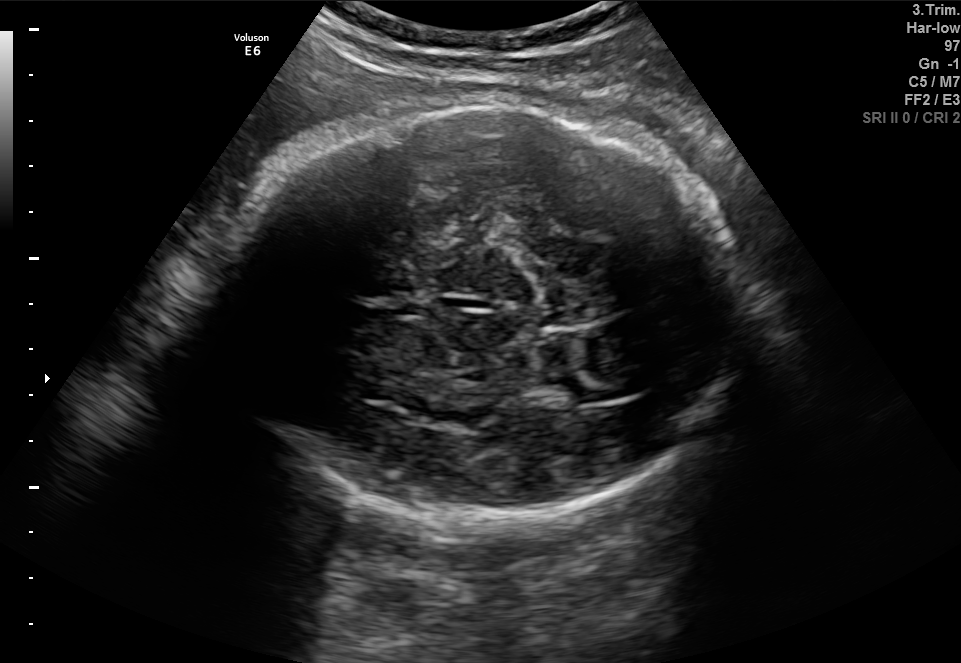
In this fetal brain, trans-thalamic plane, give bounding boxes for the head outline, cavum septum pellucidum (CSP), and lateral ventricle (LV), where visible.

Head: [213,94,744,531]